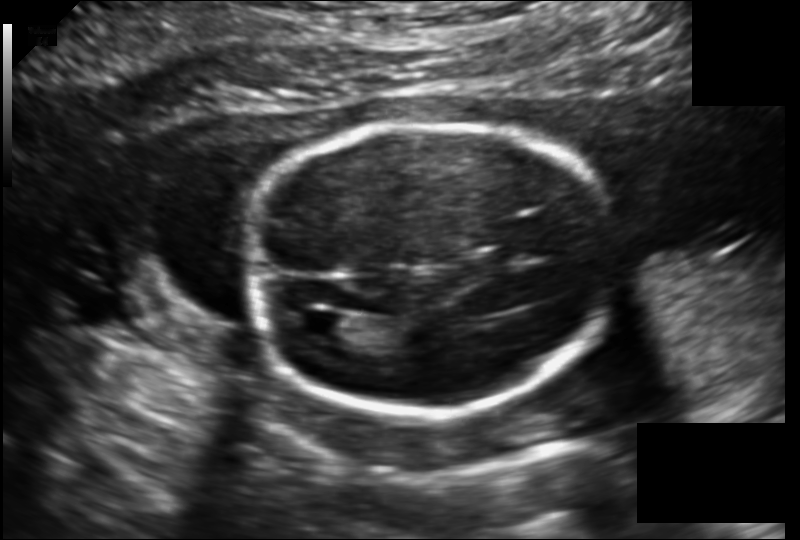
Fetal head ultrasound. Image width: 119.0 mm. Where is the fetal head?

Head bounding box: [252,123,613,413]